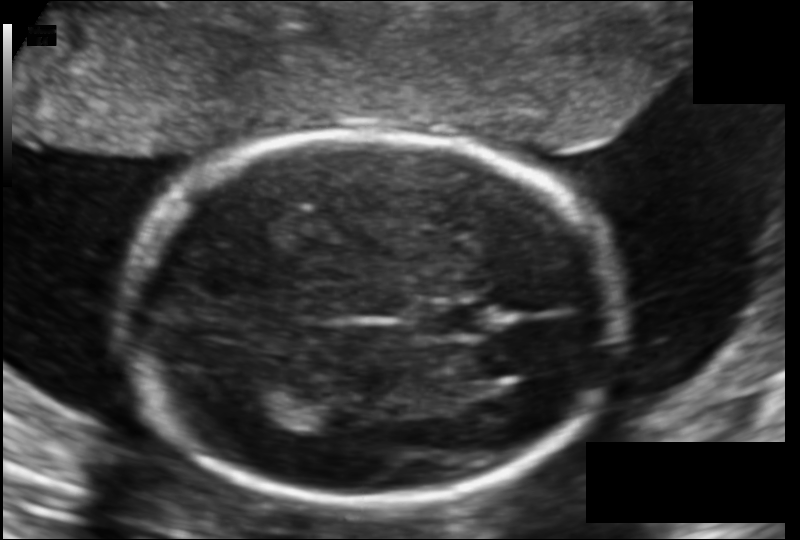
In this fetal head ultrasound, give bounding boxes for the head outline, cavum septum pellucidum (CSP), and lateral ventricle (LV), where visible. Image width: 98.4 mm.

Head: [125,134,618,506]
CSP: [413,303,489,340]